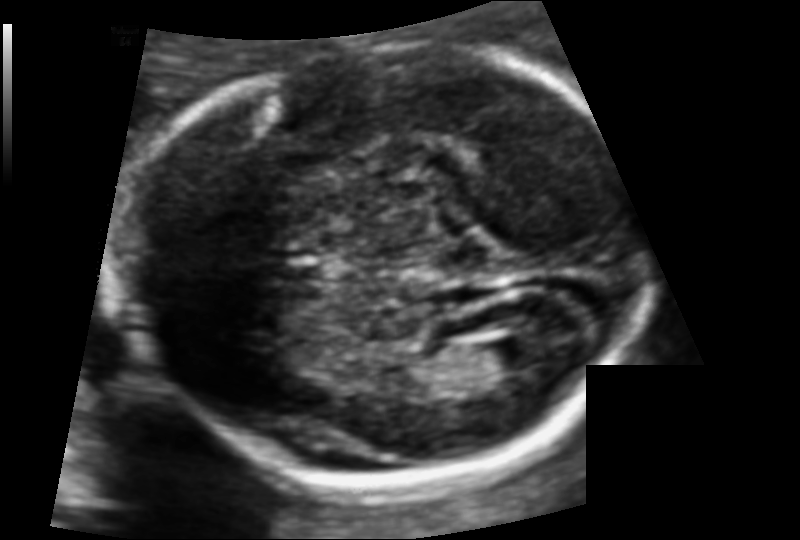
In this fetal head ultrasound, give the bounding box of the lateral ventricle. Image width: 84.2 mm.

[471,330,543,382]